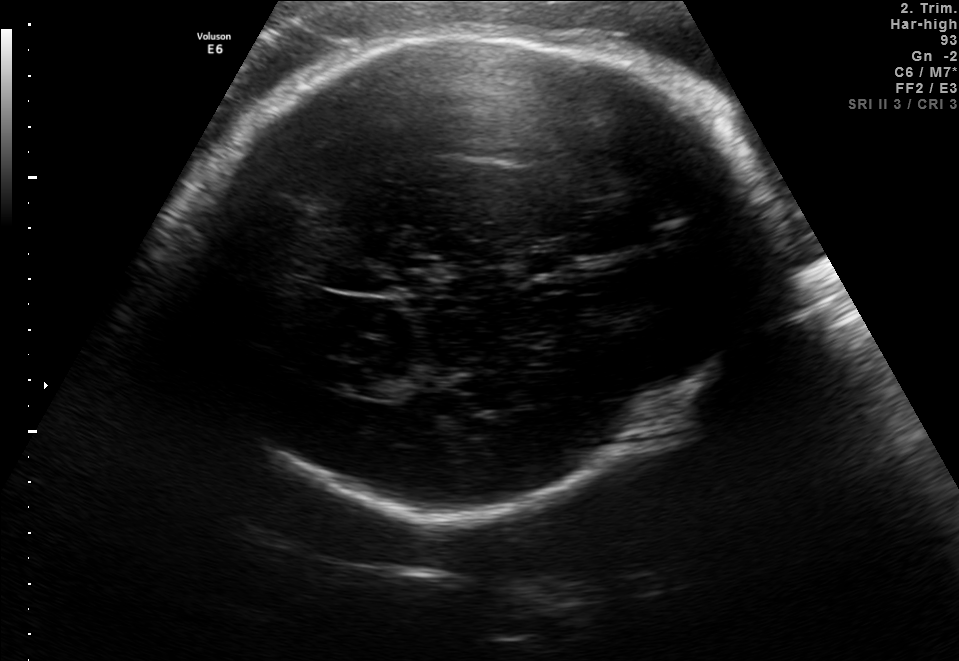
In this fetal brain, trans-thalamic plane, give the bounding box of the fetal head.

[188,35,759,514]